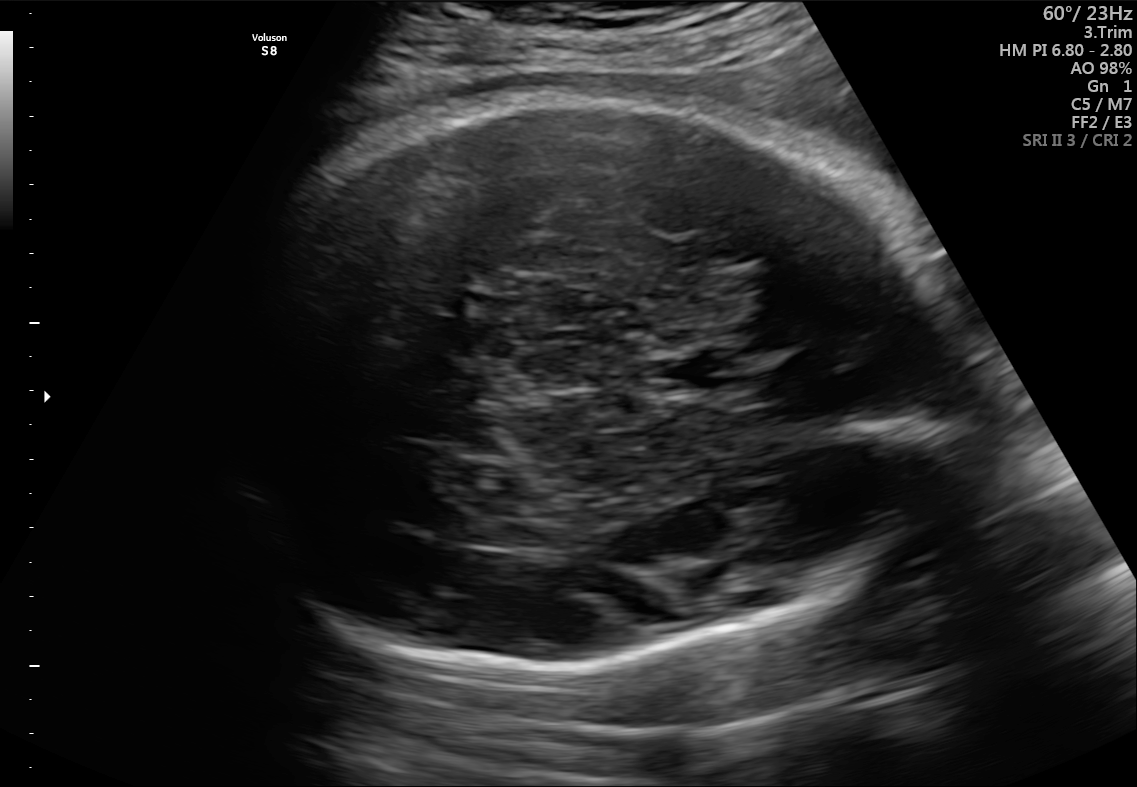
Fetal brain, trans-thalamic plane. Locate the fetal head and, if visible, the cavum septum pellucidum (CSP) and lateral ventricle (LV). Give bounding boxes as [x1,y1,x2,y2].

Head: [215,95,941,670]
CSP: [651,350,743,396]